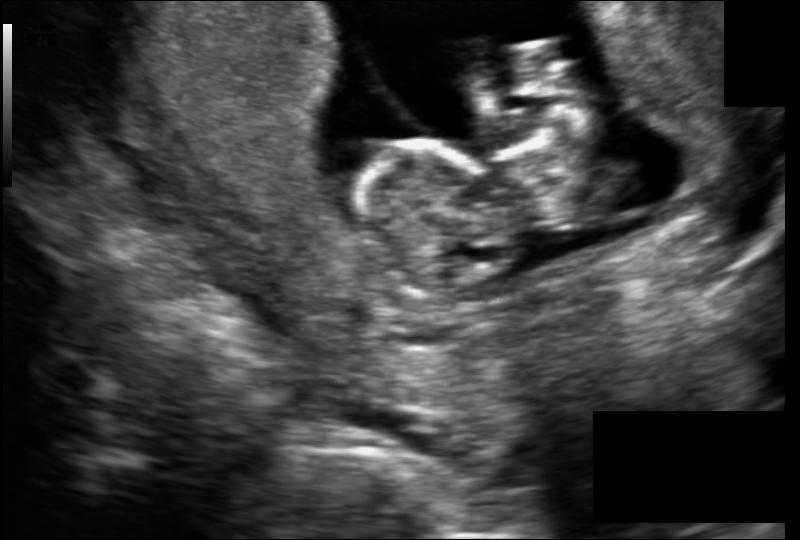
In this fetal head ultrasound, give the bounding box of the fetal head. Image width: 97.2 mm.

[355,139,510,297]